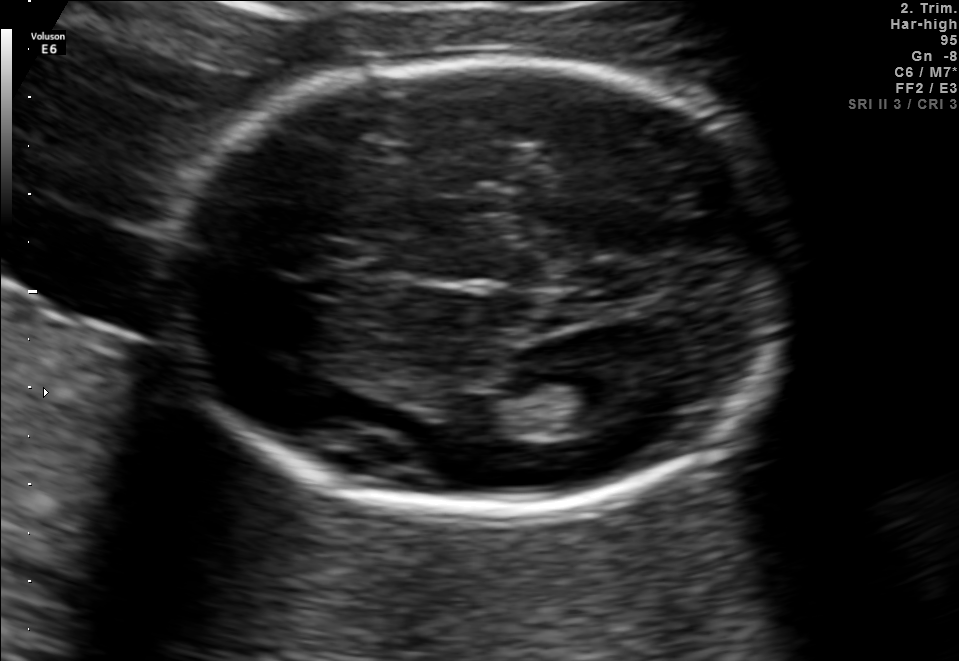
Fetal brain, trans-thalamic plane. Locate the lateral ventricle.

Lateral ventricle: [523,363,633,436]